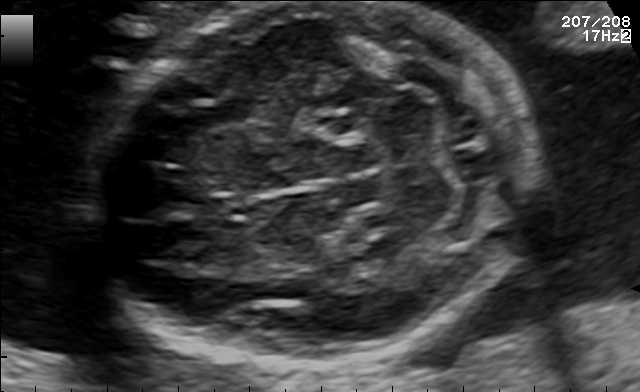
In this fetal brain, trans-cerebellum plane, give the bounding box of the fetal head.

[88,4,537,362]